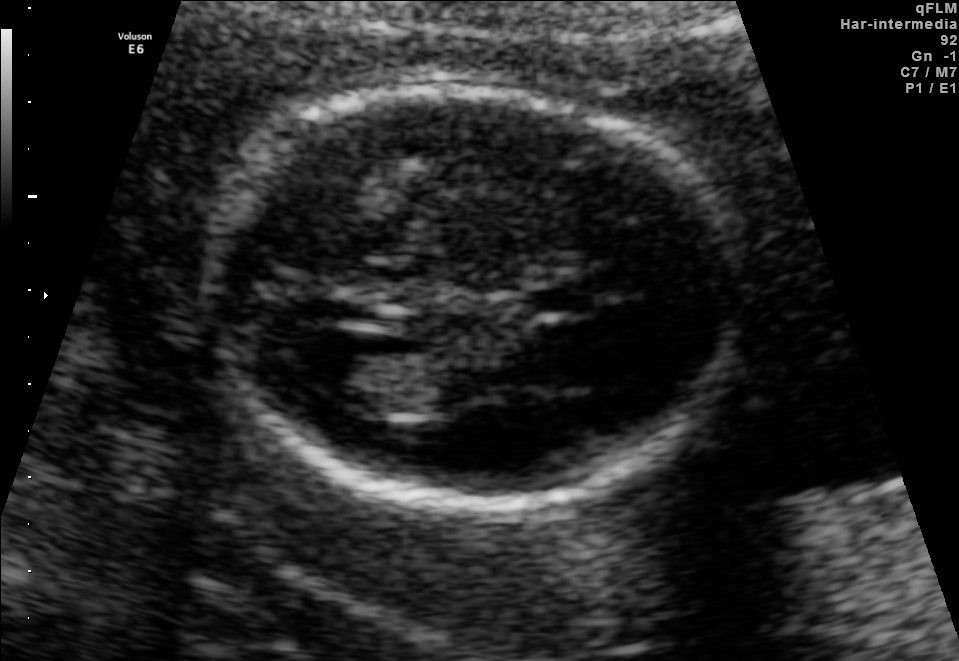
Fetal brain, trans-ventricular plane. Where is the lateral ventricle?

Lateral ventricle bounding box: [285,333,400,408]